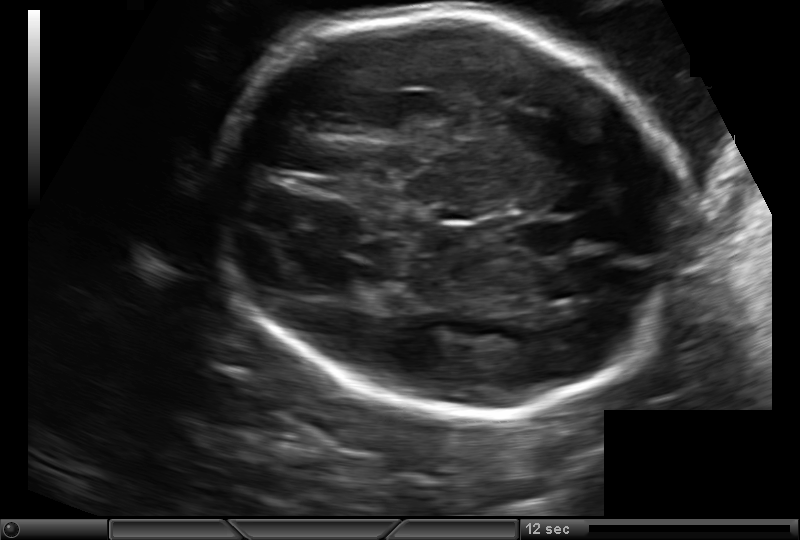
From this fetal ultrasound, estimate the head circumference (image width 137.2 mm).

Head circumference: 242.0 mm.